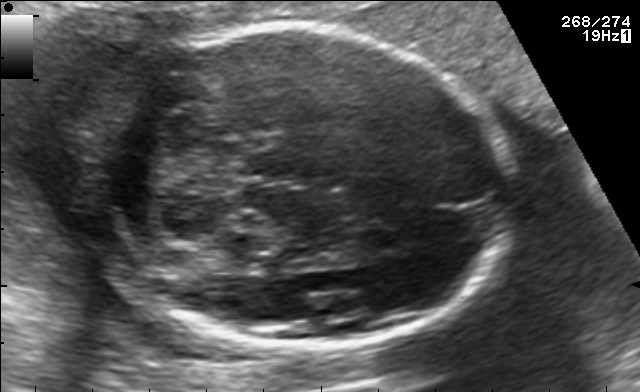
Fetal brain, trans-cerebellum plane. Where is the fetal head?

Head bounding box: [91,26,511,348]